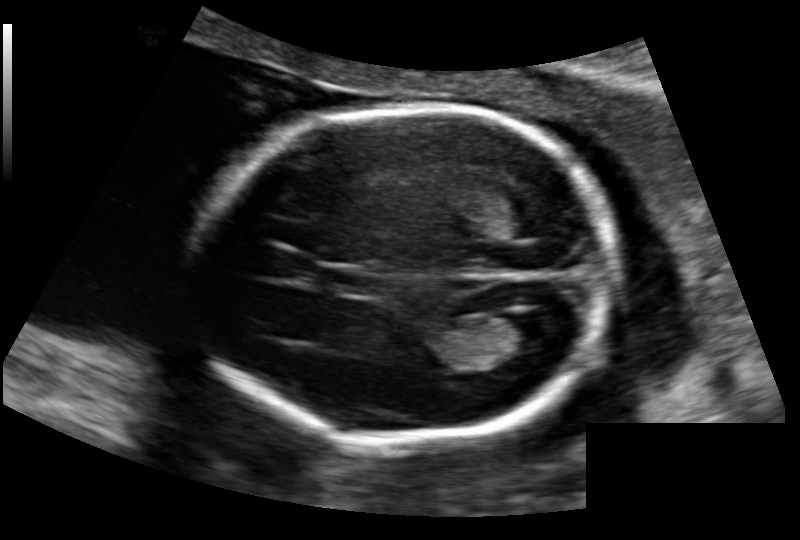
Estimate the fetal head circumference from this 2D ultrasound.

Head circumference: 167.1 mm (image width 108.9 mm).